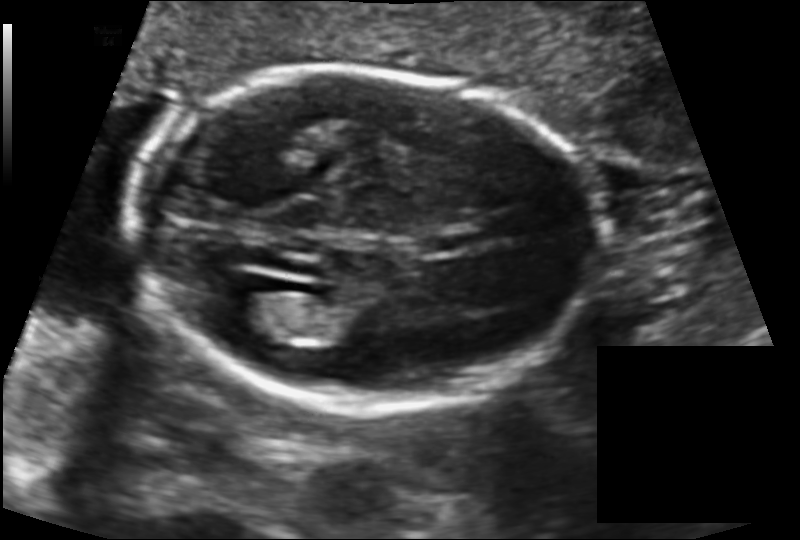
In this fetal head ultrasound, give the bounding box of the cavum septum pellucidum. Image width: 105.0 mm.

[417,229,474,258]